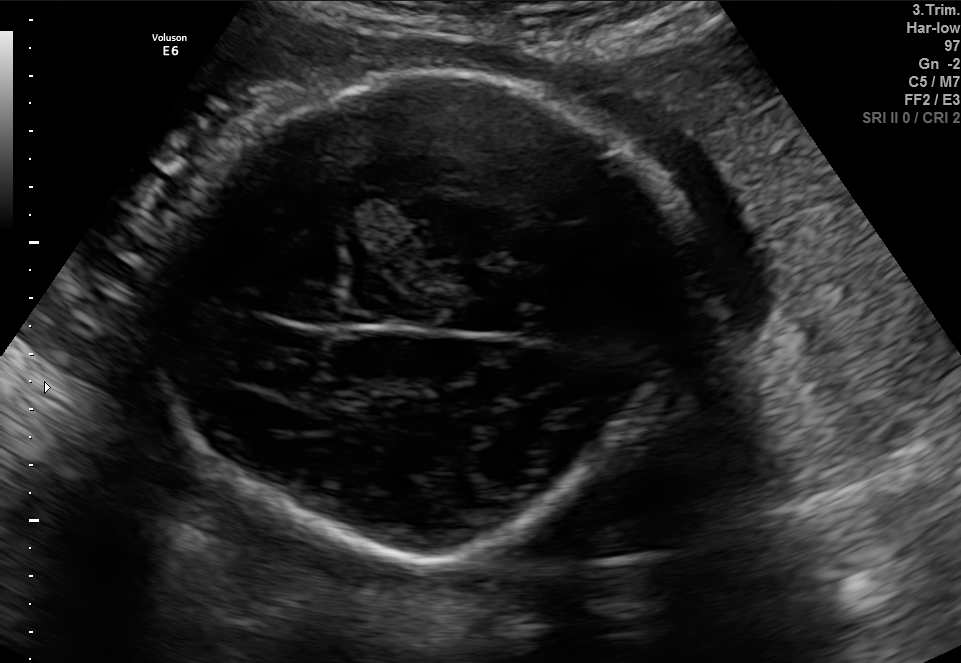
In this fetal brain, trans-thalamic plane, give the bounding box of the fetal head.

[172,58,674,561]